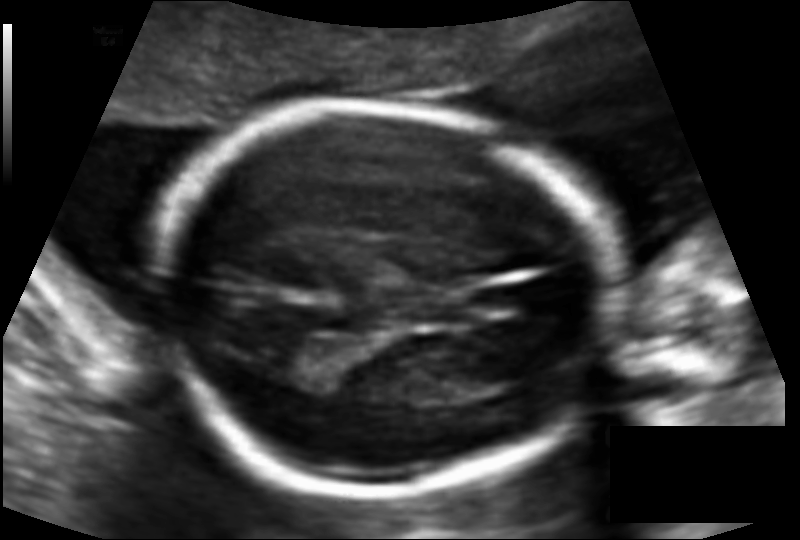
Measure the fetal head circumference shown in this ultrasound image. Image width: 87.7 mm.

Head circumference: 153.4 mm.